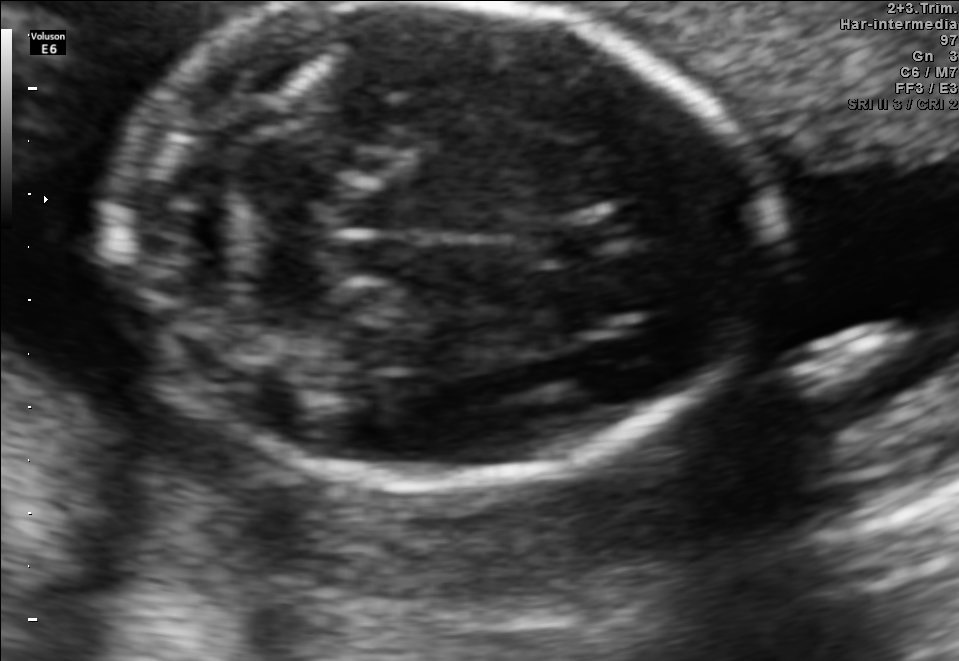
Fetal brain, trans-cerebellum plane. Locate the cavum septum pellucidum.

CSP: [529,203,626,269]